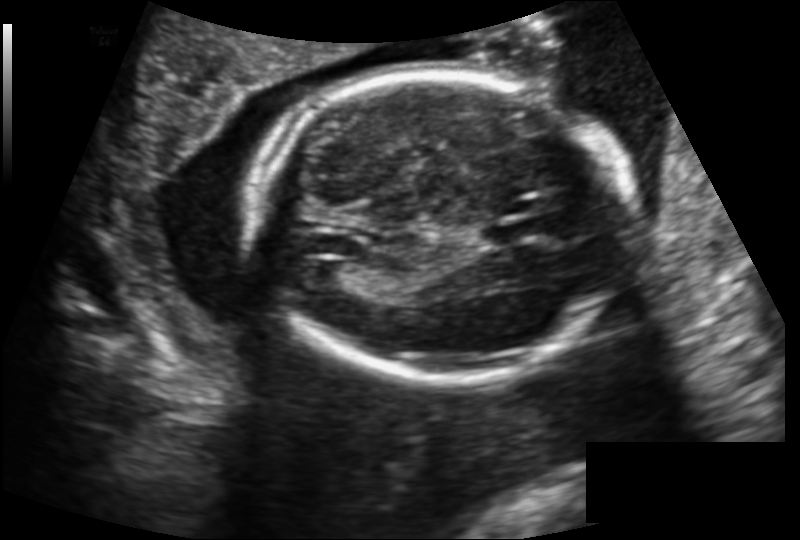
In this fetal head ultrasound, give the bounding box of the lateral ventricle. Image width: 127.5 mm.

[308,262,348,287]